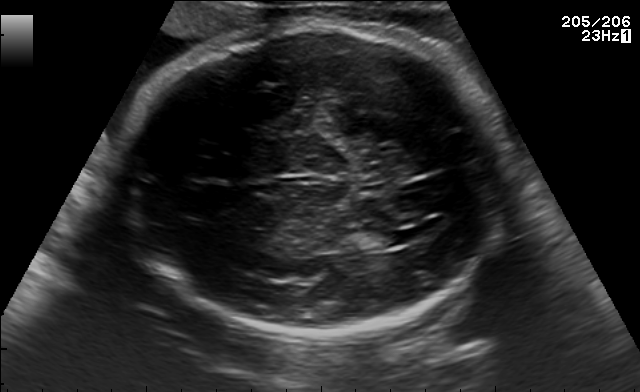
Identify the standard plane in this ultrasound image: fetal abdomen, fetal brain, fetal femur, fetal thorax, maternal cervix, or other. If it's fetal brain and one of the three standard brain planes (trans-thalamic, trans-cerebellum, trans-ventricular), name which.

Fetal brain (trans-ventricular plane)